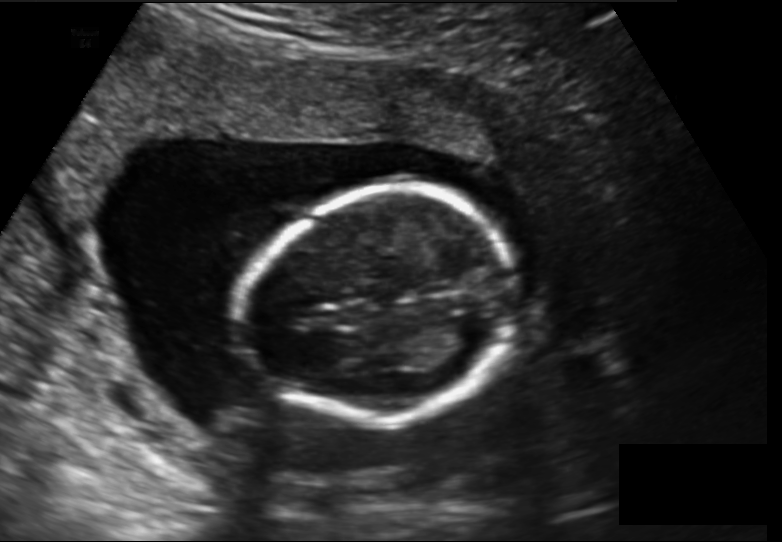
Fetal head ultrasound. Image width: 122.9 mm. Give [x1,y1,x2,y2] bounding boxes for each visible structure among: fetal head, CSP, LV.

Head: [245,188,519,423]